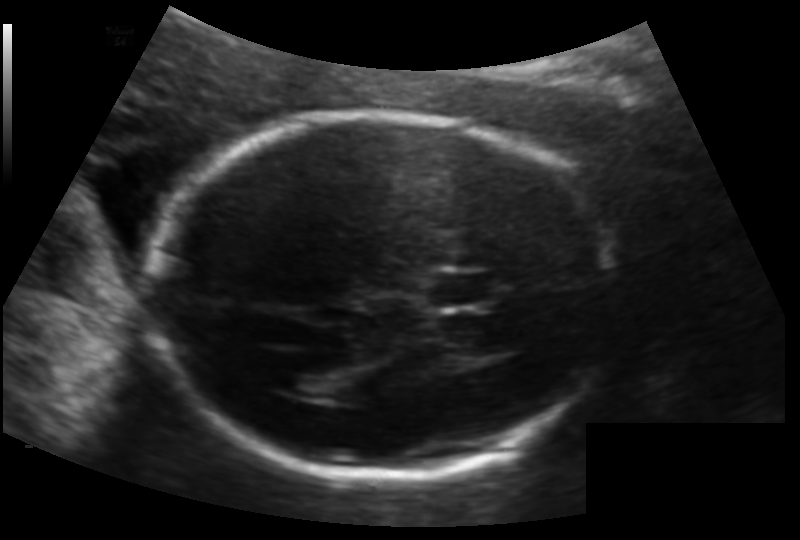
Fetal head ultrasound. Image width: 106.4 mm. Where is the fetal head?

Head bounding box: [157,113,618,481]